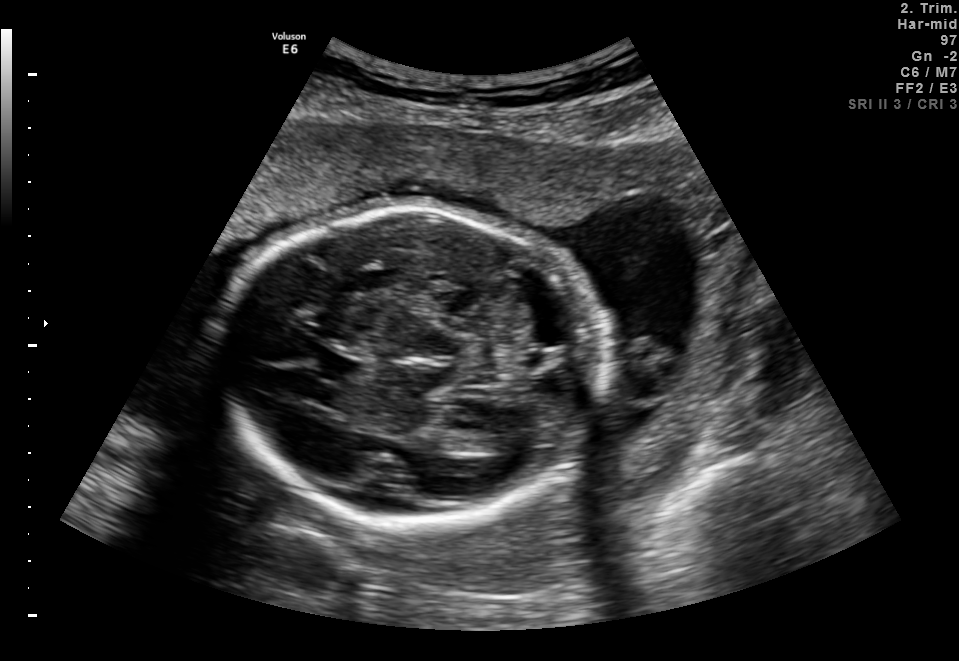
In this fetal brain, trans-thalamic plane, give the bounding box of the lateral ventricle.

[474,423,527,455]